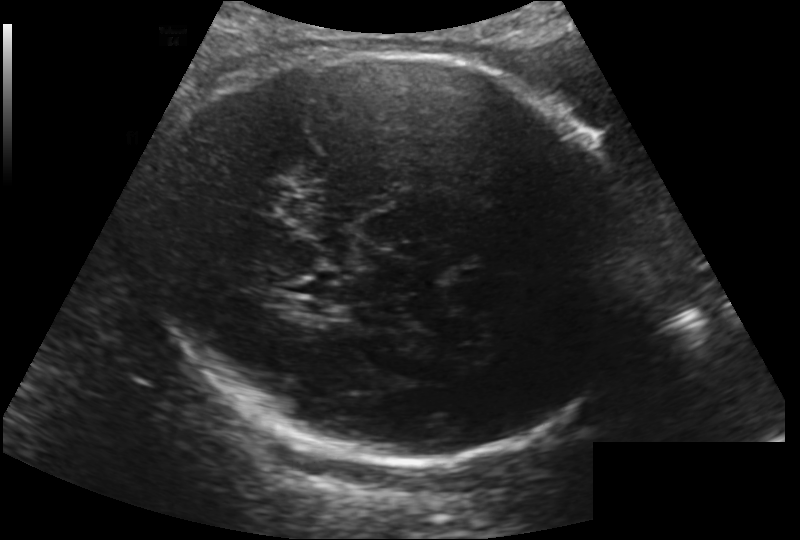
Estimate the fetal head circumference from this 2D ultrasound.

Head circumference: 284.9 mm (image width 160.1 mm).